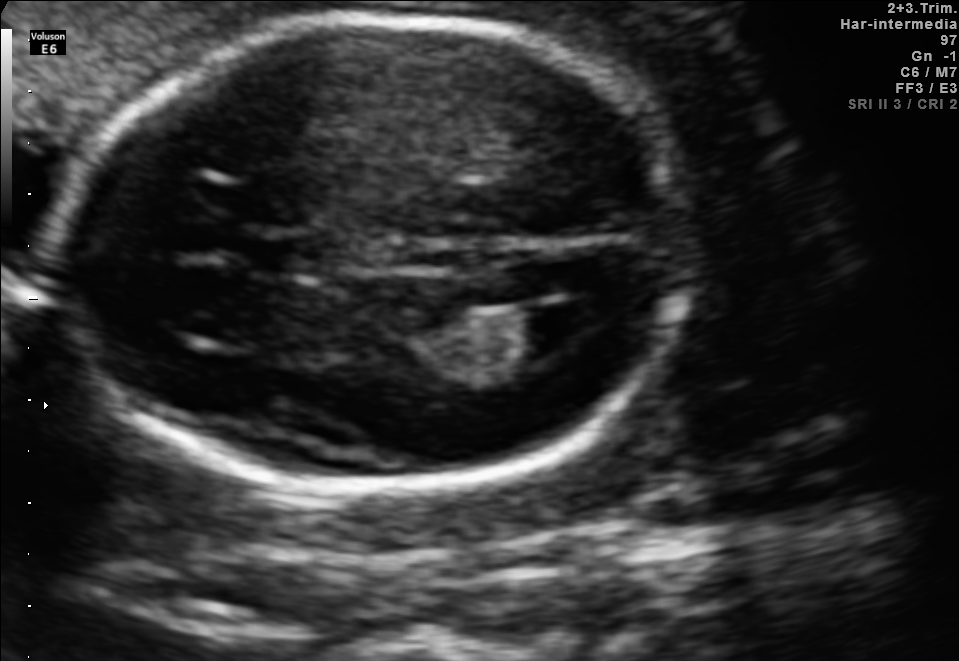
Fetal brain, trans-ventricular plane. Where is the fetal head?

Head bounding box: [54,9,703,502]